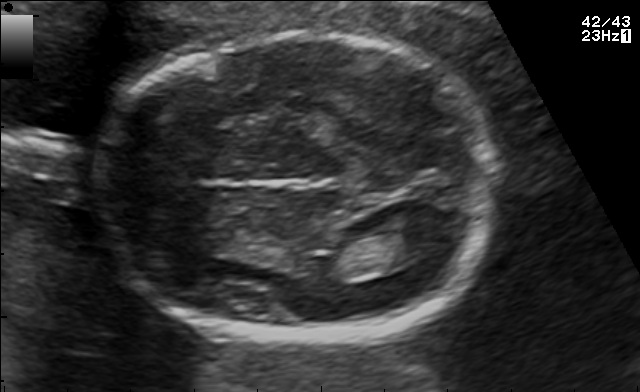
In this fetal brain, trans-thalamic plane, give bounding boxes for the head outline, cavum septum pellucidum (CSP), and lateral ventricle (LV), where visible.

Head: [98,35,497,339]
Lateral ventricle: [363,222,437,273]